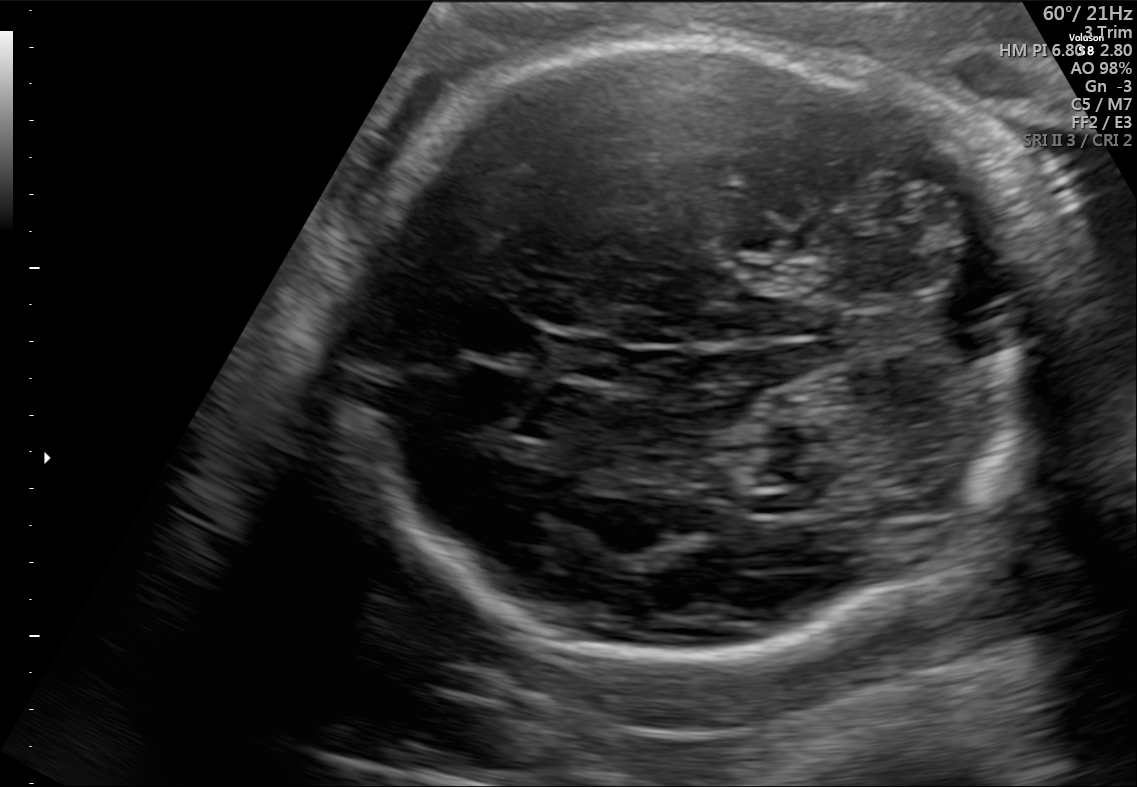
Fetal brain, trans-cerebellum plane. Locate the fetal head.

Head: [345,42,1034,655]